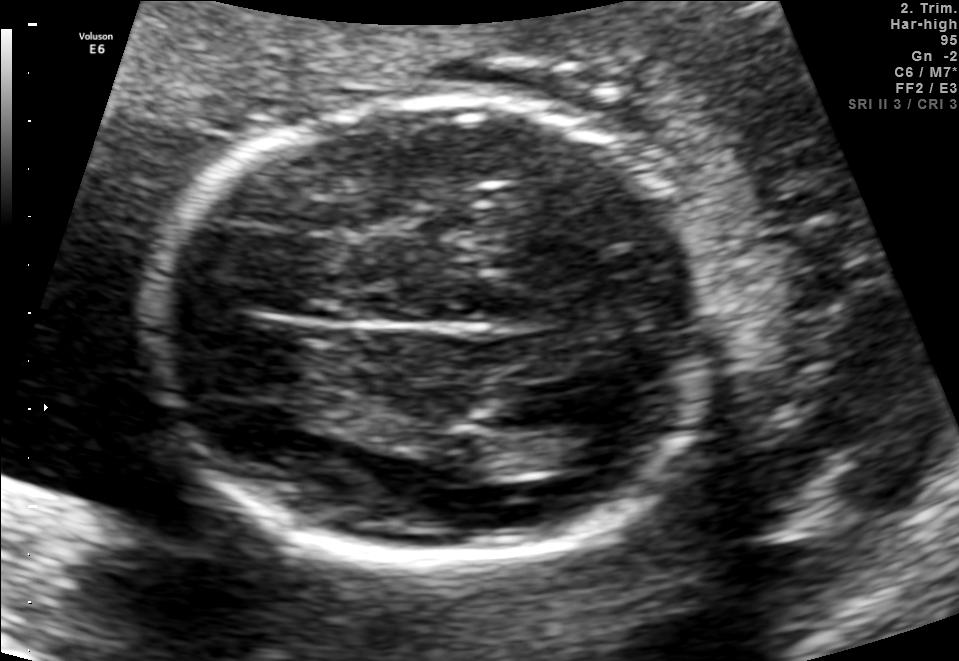
Fetal brain, trans-thalamic plane. Locate the fetal head.

Head: [152,97,711,560]